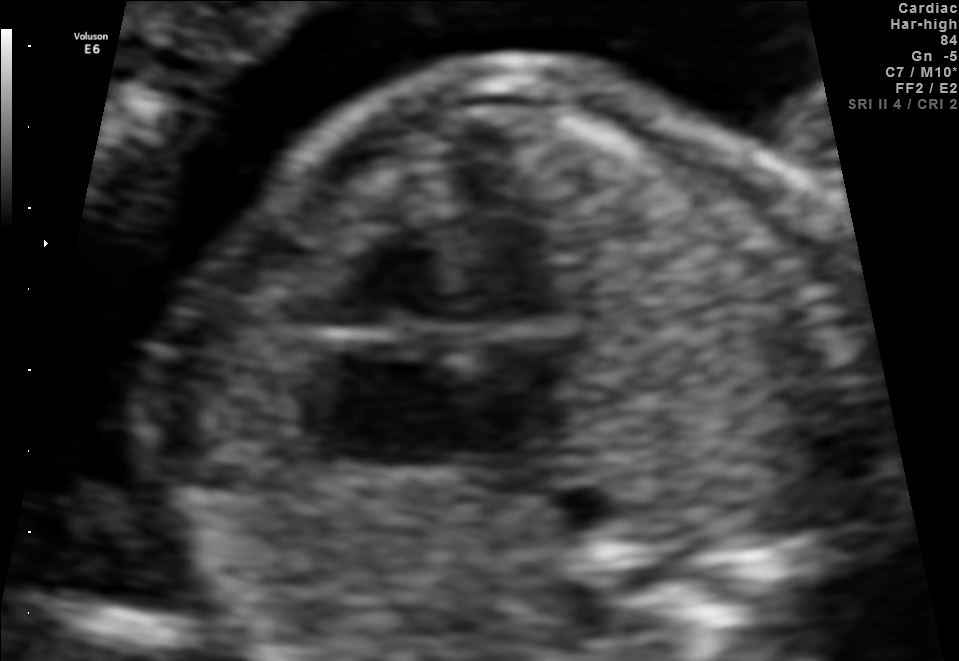
Which standard ultrasound plane is shown: fetal abdomen, fetal brain, fetal femur, fetal thorax, maternal cervix, or other? If it's fetal brain and one of the three standard brain planes (trans-thalamic, trans-cerebellum, trans-ventricular), name which.

Fetal thorax